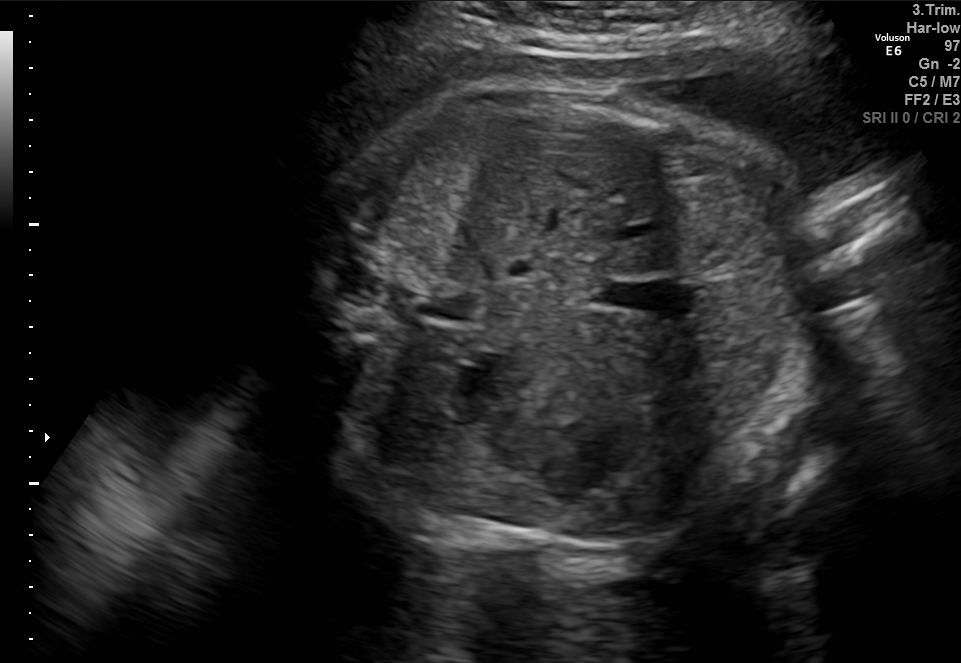
Which standard ultrasound plane is shown: fetal abdomen, fetal brain, fetal femur, fetal thorax, maternal cervix, or other? If it's fetal brain and one of the three standard brain planes (trans-thalamic, trans-cerebellum, trans-ventricular), name which.

Fetal abdomen